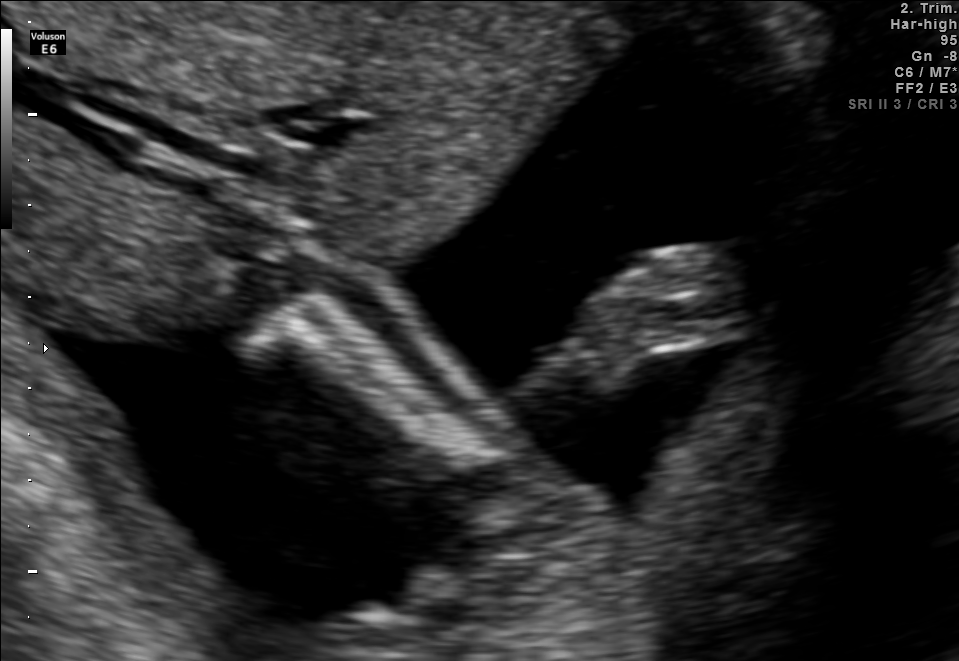
Identify the standard plane in this ultrasound image: fetal abdomen, fetal brain, fetal femur, fetal thorax, maternal cervix, or other. If it's fetal brain and one of the three standard brain planes (trans-thalamic, trans-cerebellum, trans-ventricular), name which.

Other